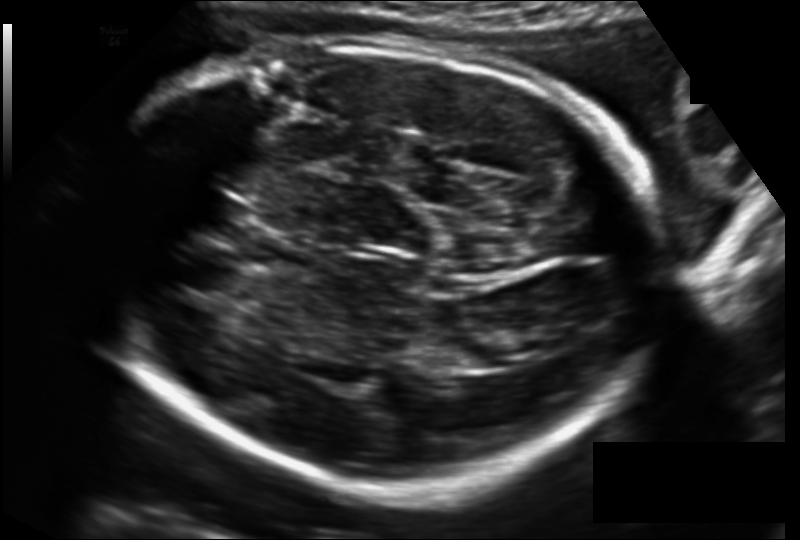
Fetal head ultrasound. Image width: 133.8 mm. Where is the fetal head?

Head bounding box: [98,40,660,489]